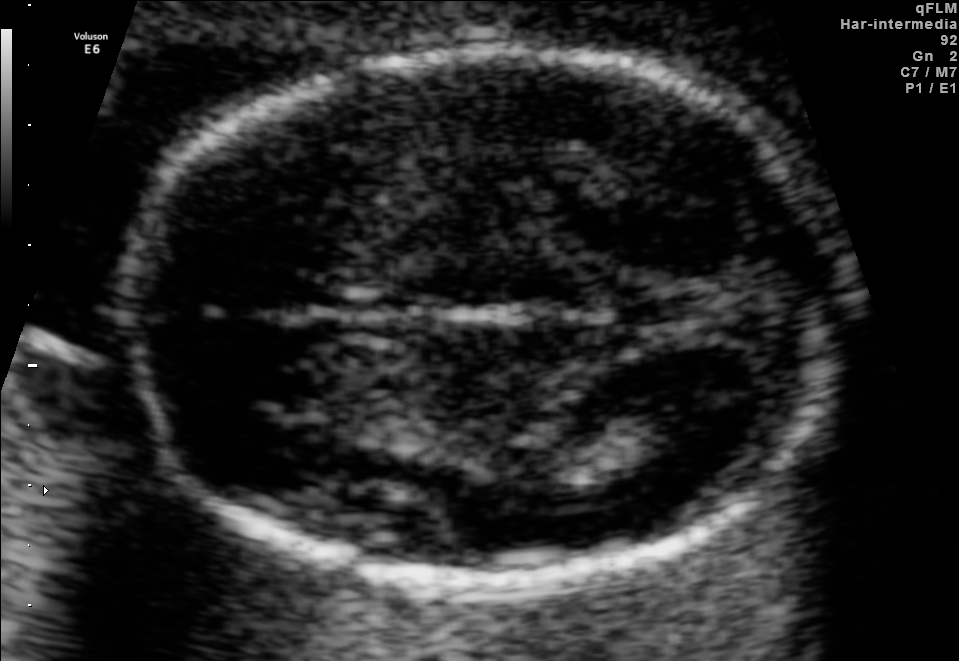
Fetal brain, trans-thalamic plane. Give [x1,y1,x2,y2] bounding boxes for each visible structure among: fetal head, CSP, LV.

Head: [124,52,841,577]